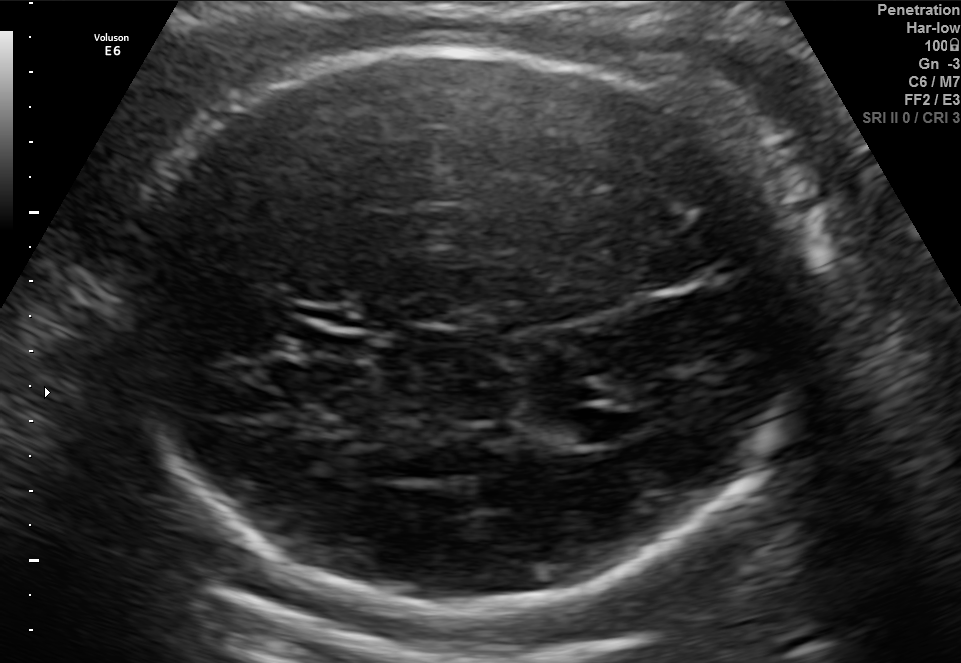
Fetal brain, trans-ventricular plane. Locate the fetal head and, if visible, the cavum septum pellucidum (CSP) and lateral ventricle (LV). Give bounding boxes as [x1,y1,x2,y2].

Head: [101,38,832,615]
CSP: [292,294,370,341]
Lateral ventricle: [556,404,626,446]